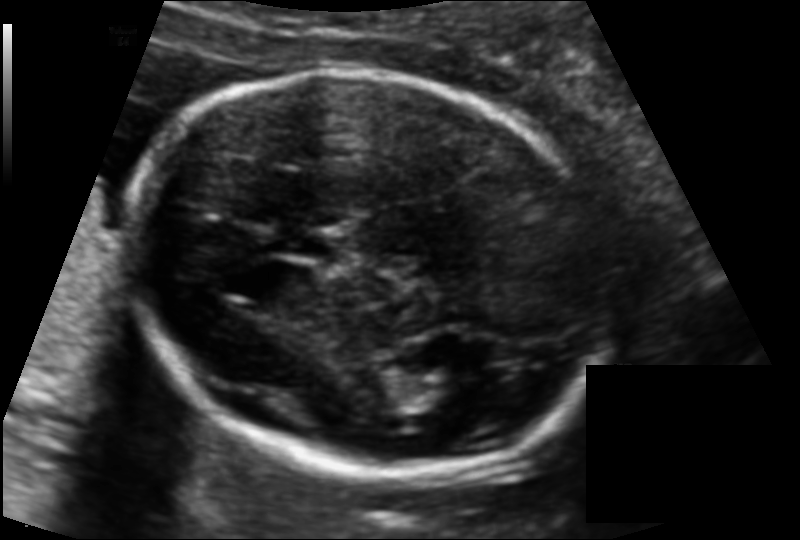
Fetal head ultrasound. Image width: 93.1 mm. Where is the fetal head?

Head bounding box: [132,73,606,477]